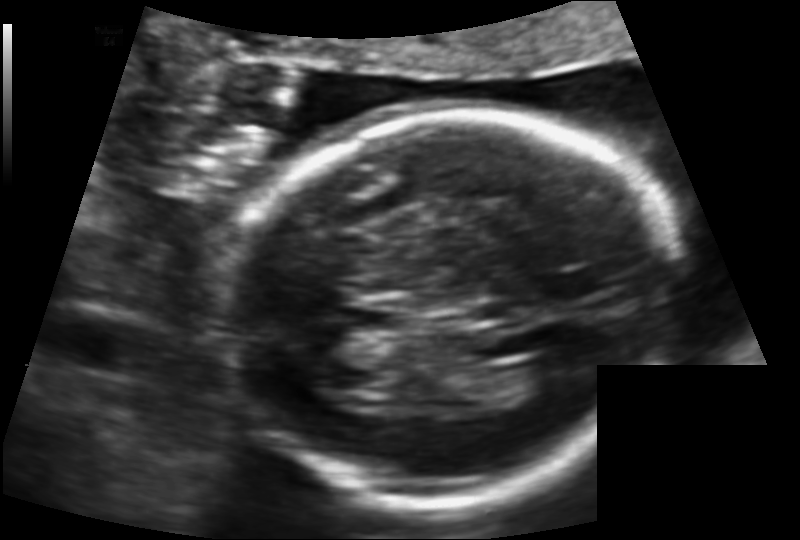
In this fetal head ultrasound, give bounding boxes for the head outline, cavum septum pellucidum (CSP), and lateral ventricle (LV), where visible. Image width: 97.9 mm.

Head: [228,111,672,504]